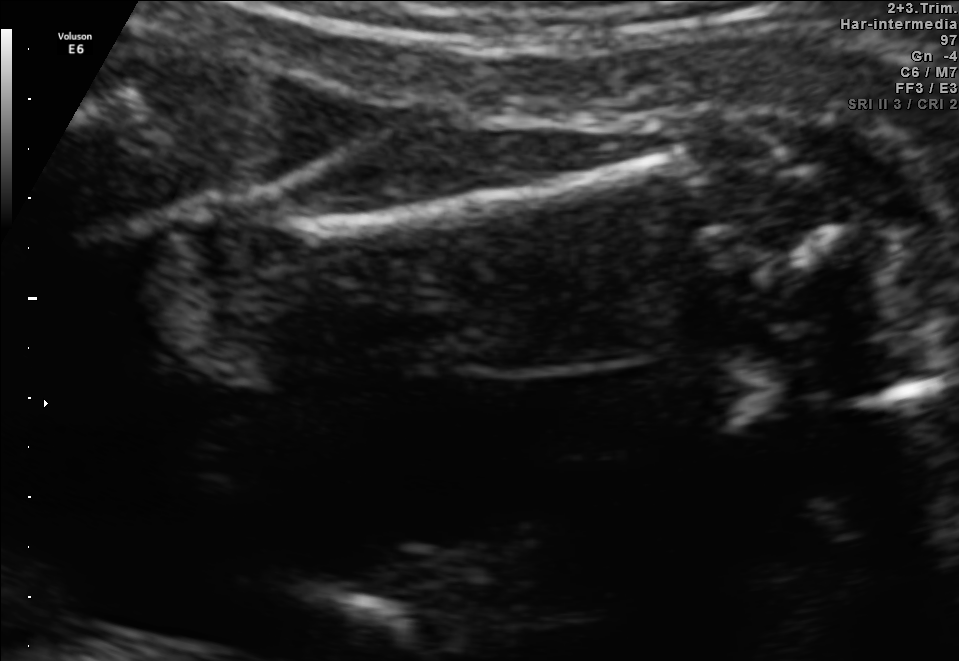
Identify the standard plane in this ultrasound image: fetal abdomen, fetal brain, fetal femur, fetal thorax, maternal cervix, or other. If it's fetal brain and one of the three standard brain planes (trans-thalamic, trans-cerebellum, trans-ventricular), name which.

Fetal femur